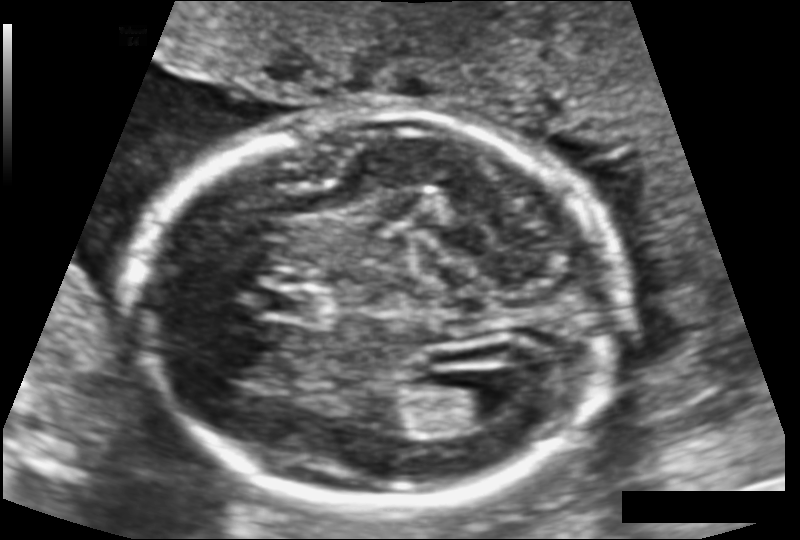
In this fetal head ultrasound, give the bounding box of the cavum septum pellucidum. Image width: 99.5 mm.

[261,287,316,320]